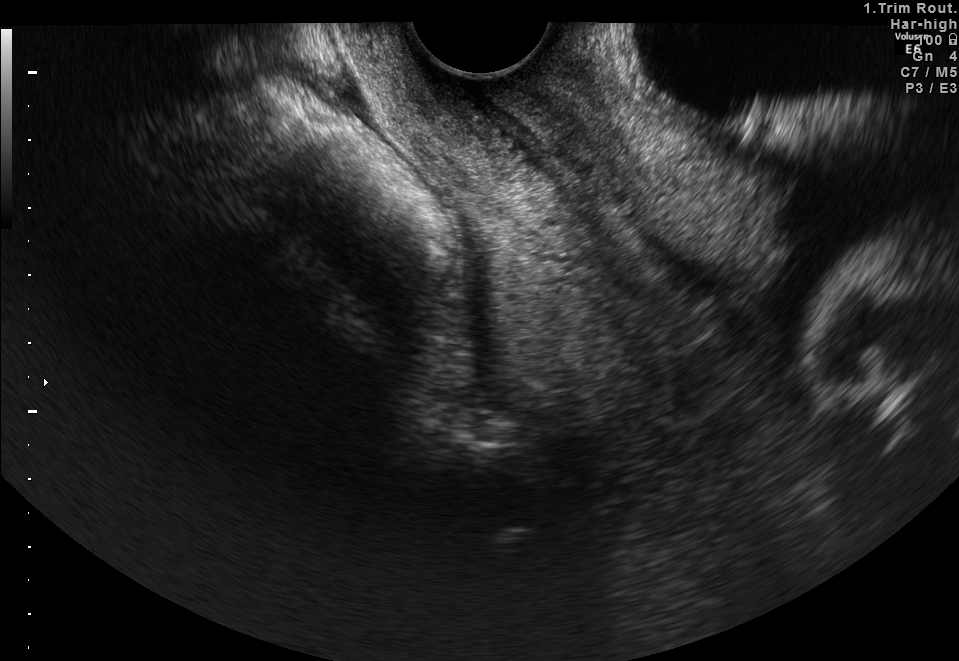
Which standard ultrasound plane is shown: fetal abdomen, fetal brain, fetal femur, fetal thorax, maternal cervix, or other? If it's fetal brain and one of the three standard brain planes (trans-thalamic, trans-cerebellum, trans-ventricular), name which.

Maternal cervix